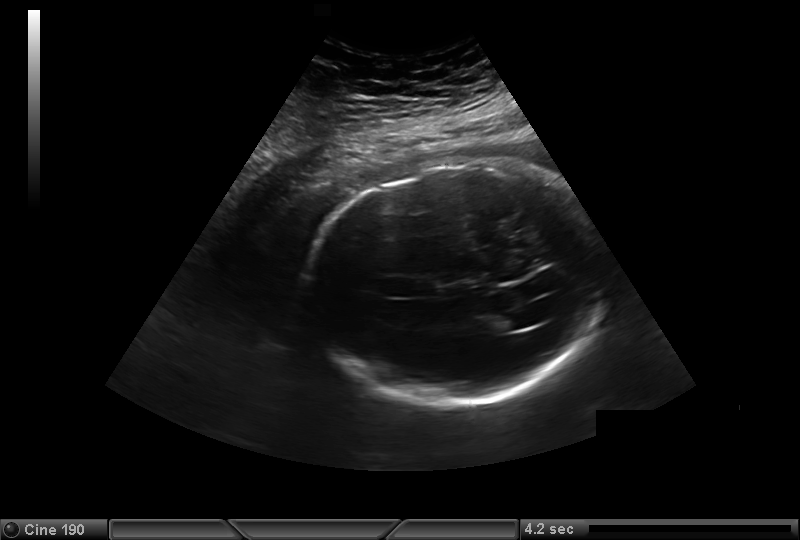
Estimate the fetal head circumference from this 2D ultrasound. Image width: 258.3 mm.

Head circumference: 283.5 mm.